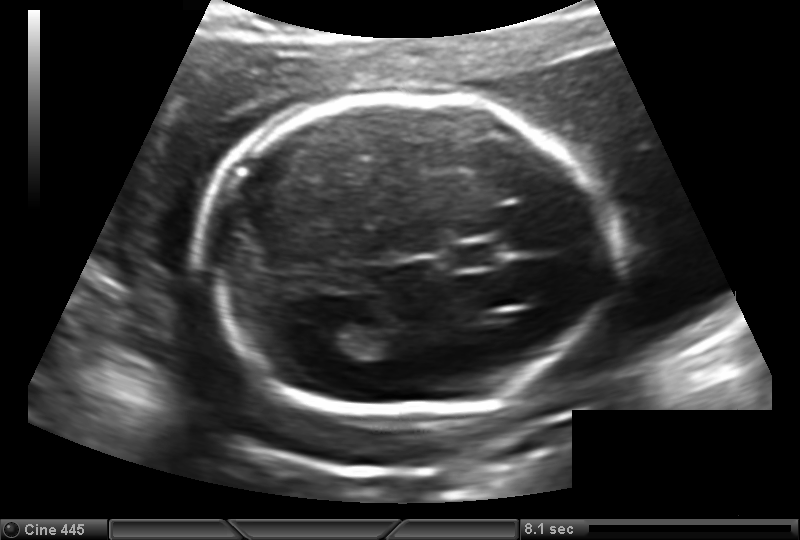
Fetal head ultrasound. Image width: 119.4 mm. Where is the fetal head?

Head bounding box: [208,94,607,415]